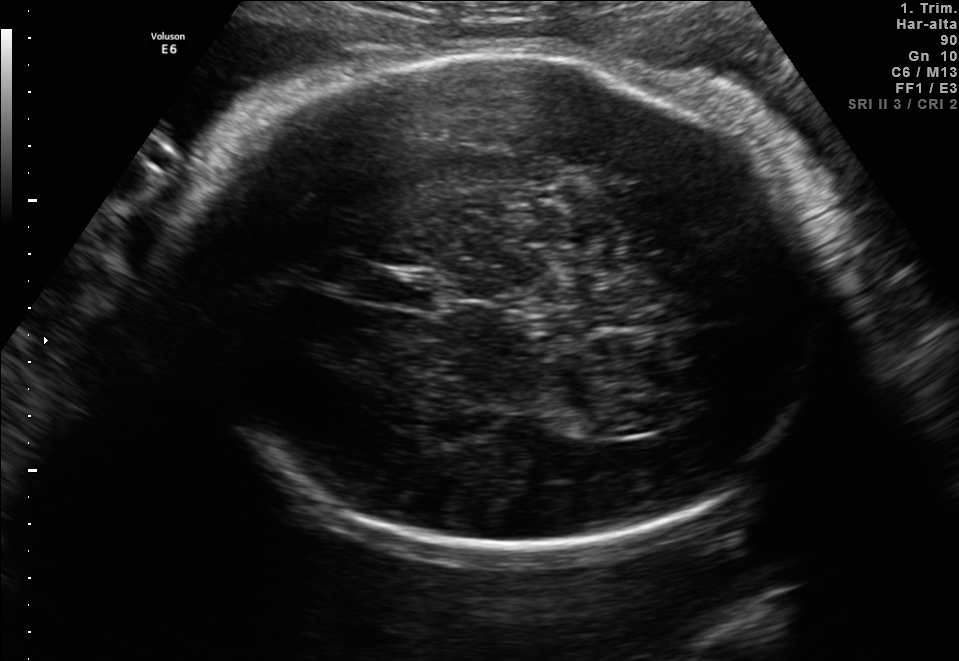
Fetal brain, trans-thalamic plane. Give [x1,y1,x2,y2] bounding boxes for each visible structure among: fetal head, CSP, LV.

Head: [189,46,816,545]
CSP: [360,265,438,311]
Lateral ventricle: [586,402,661,441]